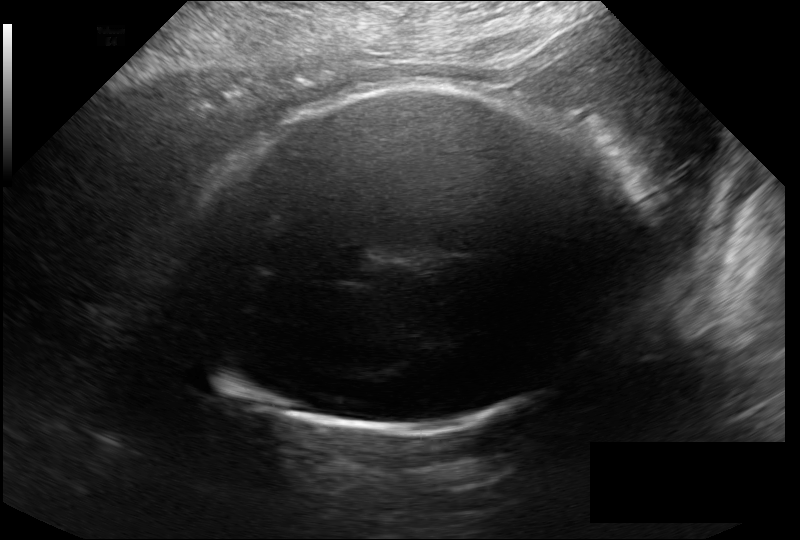
In this fetal head ultrasound, give bounding boxes for the head outline, cavum septum pellucidum (CSP), and lateral ventricle (LV), where visible. Image width: 196.8 mm.

Head: [182,84,642,431]